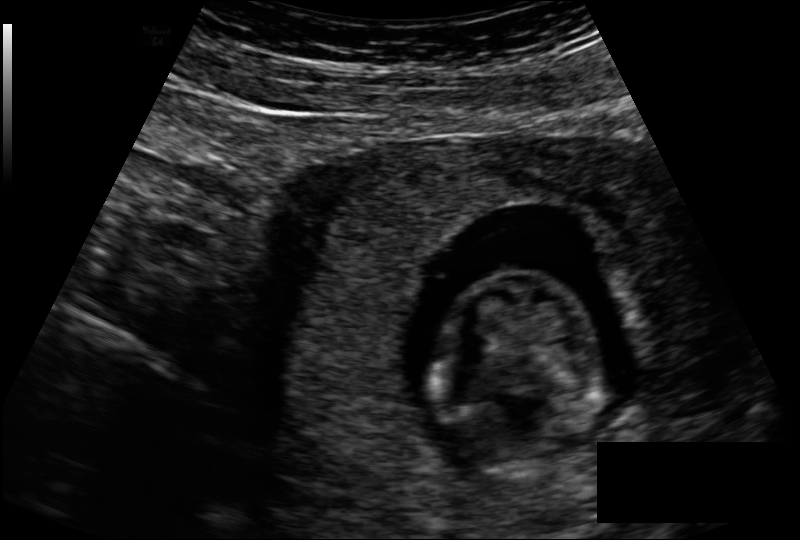
Fetal head ultrasound. Image width: 104.8 mm. Locate the fetal head and, if visible, the cavum septum pellucidum (CSP) and lateral ventricle (LV). Give bounding boxes as [x1,y1,x2,y2].

Head: [436,272,599,474]